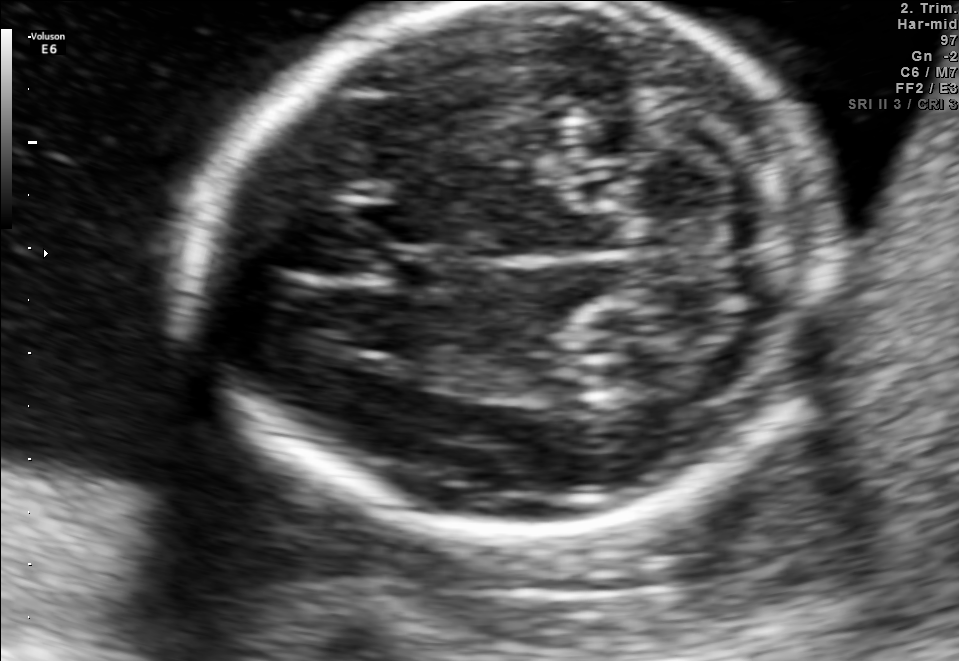
Which standard ultrasound plane is shown: fetal abdomen, fetal brain, fetal femur, fetal thorax, maternal cervix, or other? If it's fetal brain and one of the three standard brain planes (trans-thalamic, trans-cerebellum, trans-ventricular), name which.

Fetal brain (trans-cerebellum plane)